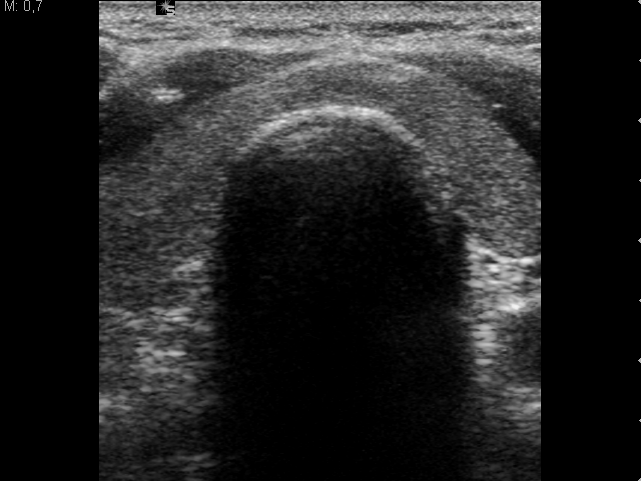
This is a 2D ultrasound frame. Does it show fetal abdomen, fetal brain, fetal femur, fetal thorax, maternal cervix, or other? If it's fetal brain and one of the three standard brain planes (trans-thalamic, trans-cerebellum, trans-ventricular), name which.

Other